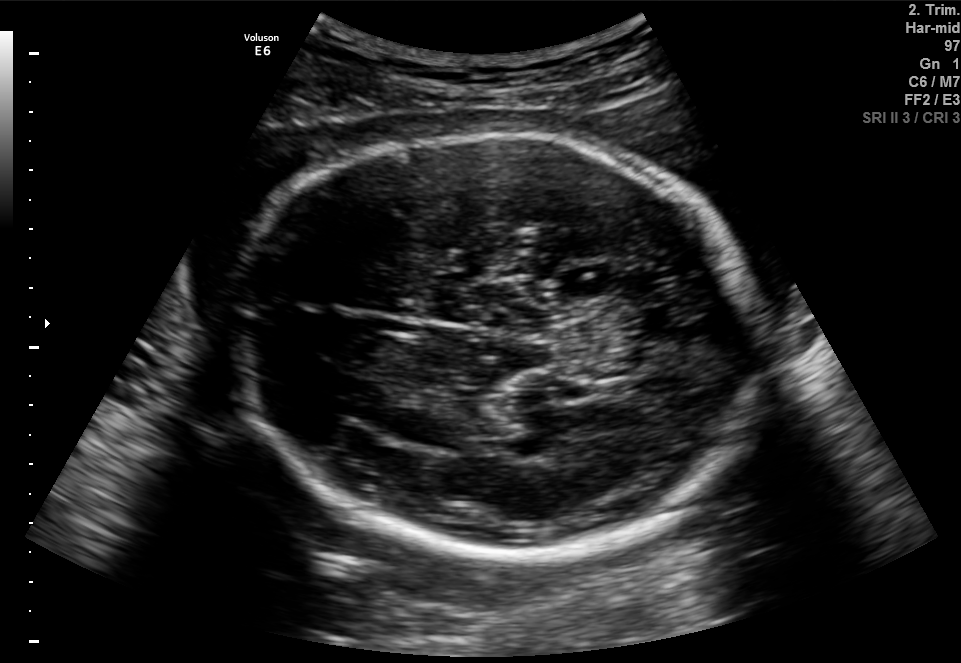
This is a 2D ultrasound frame. Does it show fetal abdomen, fetal brain, fetal femur, fetal thorax, maternal cervix, or other? If it's fetal brain and one of the three standard brain planes (trans-thalamic, trans-cerebellum, trans-ventricular), name which.

Fetal brain (trans-thalamic plane)